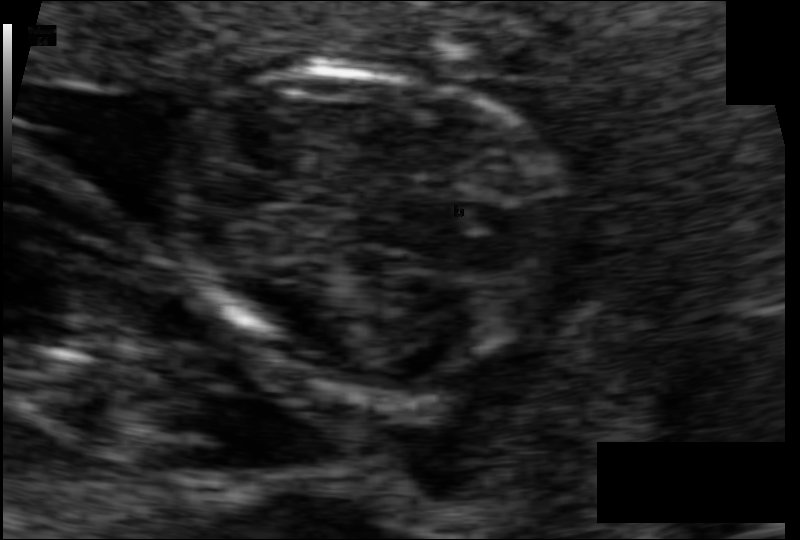
Measure the fetal head circumference shown in this ultrasound image. Image width: 48.5 mm.

Head circumference: 71.9 mm.